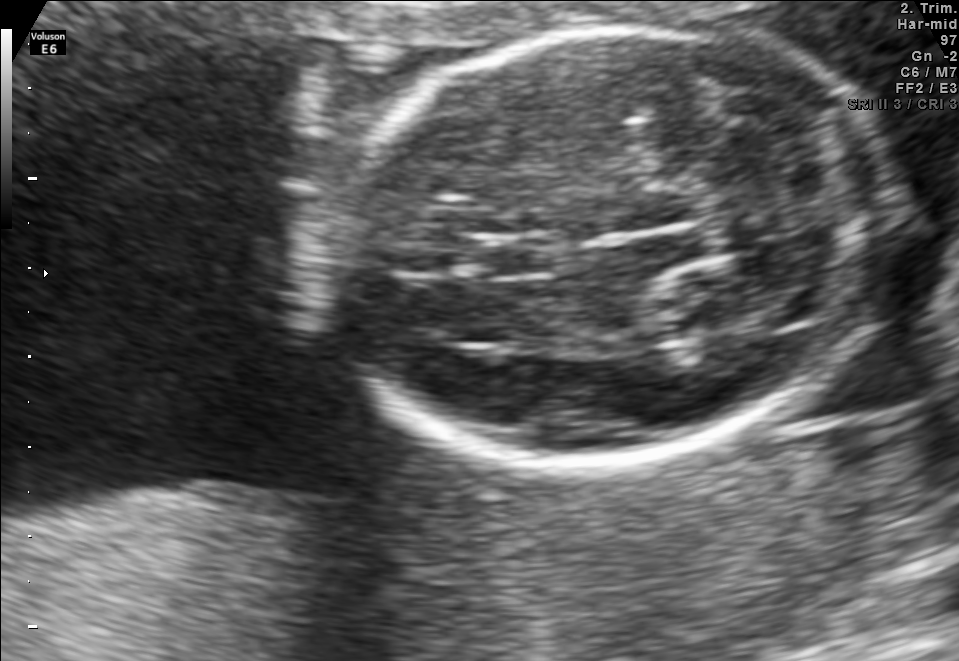
In this fetal brain, trans-thalamic plane, give the bounding box of the cavum septum pellucidum.

[475,236,559,276]